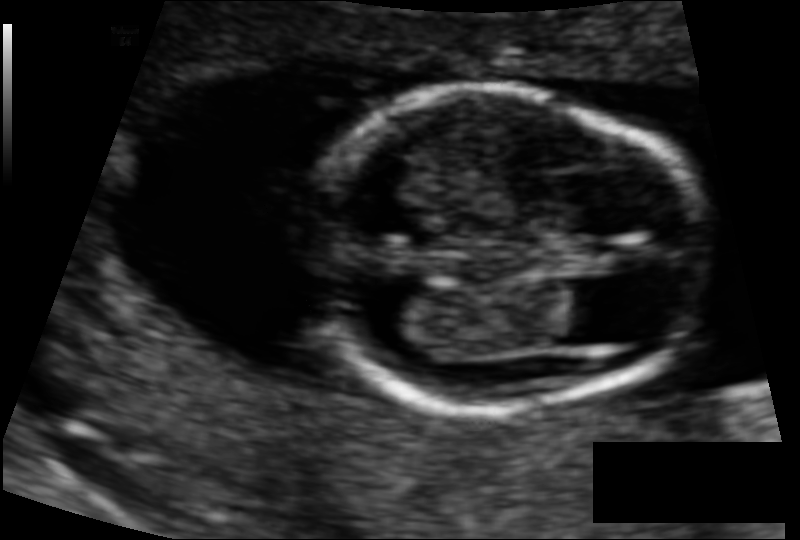
In this fetal head ultrasound, give the bounding box of the fetal head. Image width: 67.4 mm.

[302,88,707,409]